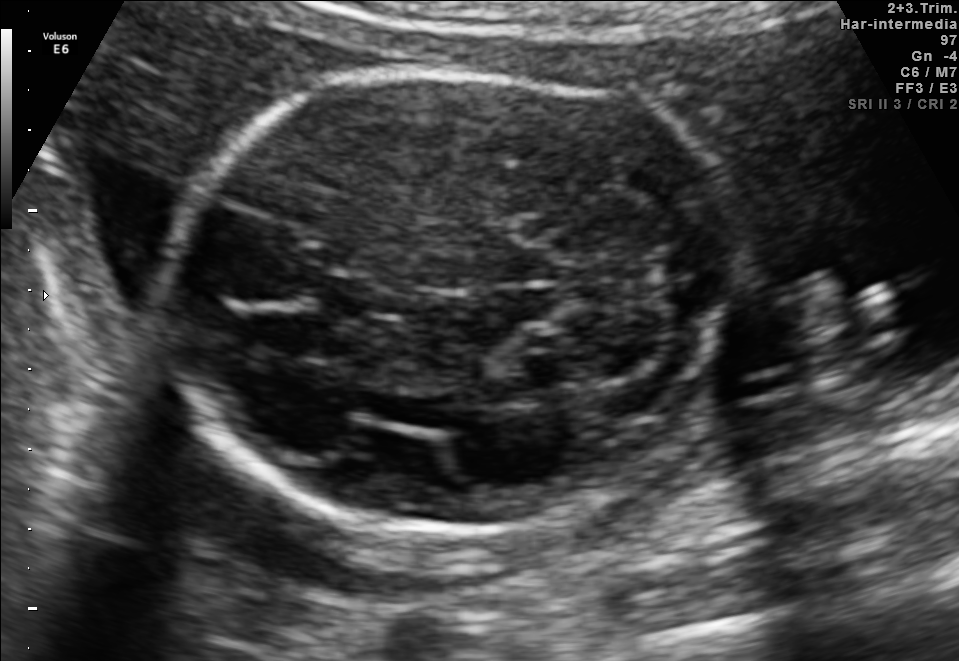
Fetal brain, trans-cerebellum plane. Where is the cavum septum pellucidum?

CSP bounding box: [321,271,390,317]